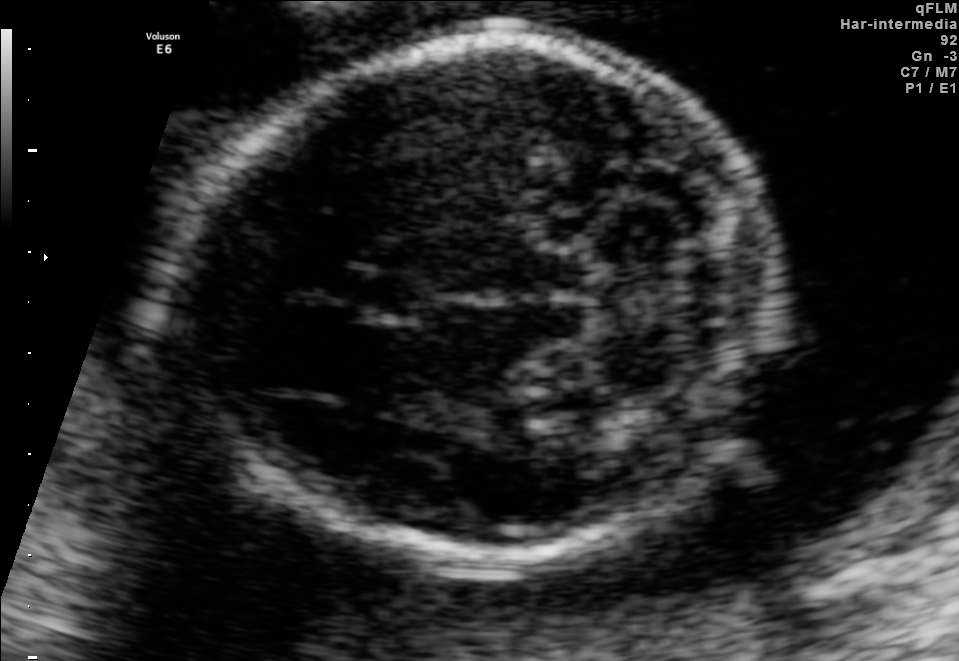
In this fetal brain, trans-cerebellum plane, give bounding boxes for the head outline, cavum septum pellucidum (CSP), and lateral ventricle (LV), where visible.

Head: [190,41,763,564]
CSP: [344,265,433,327]